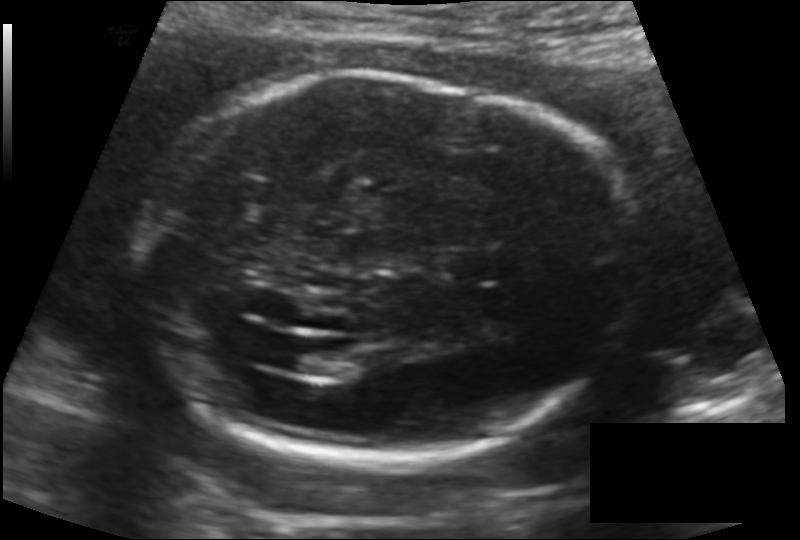
Fetal head ultrasound. Image width: 117.5 mm. Where is the lateral ventricle?

Lateral ventricle bounding box: [288,340,351,378]